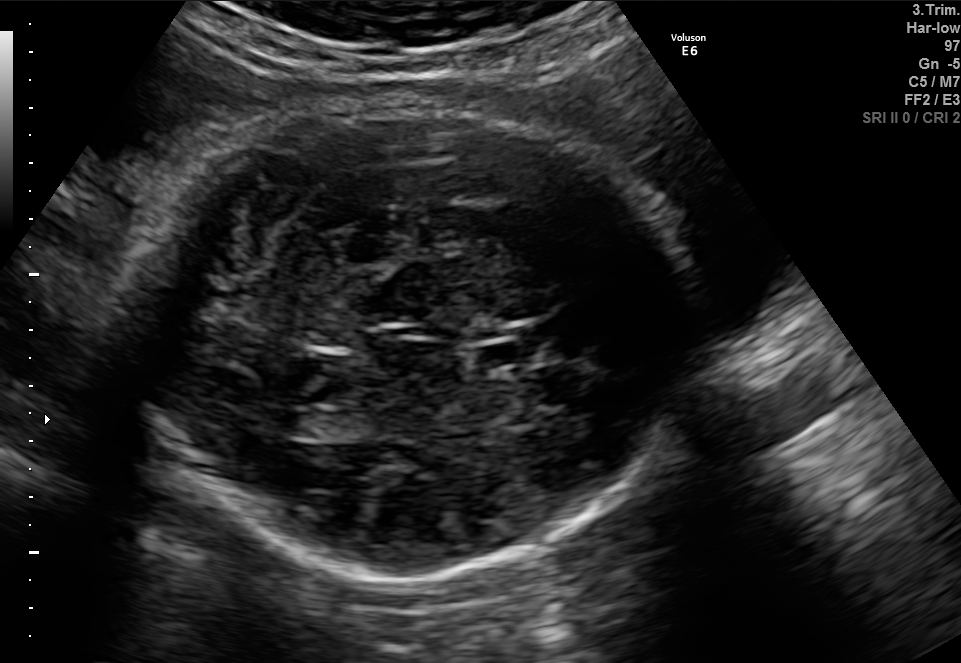
Fetal brain, trans-ventricular plane. Locate the cavum septum pellucidum.

CSP: [469,339,526,374]